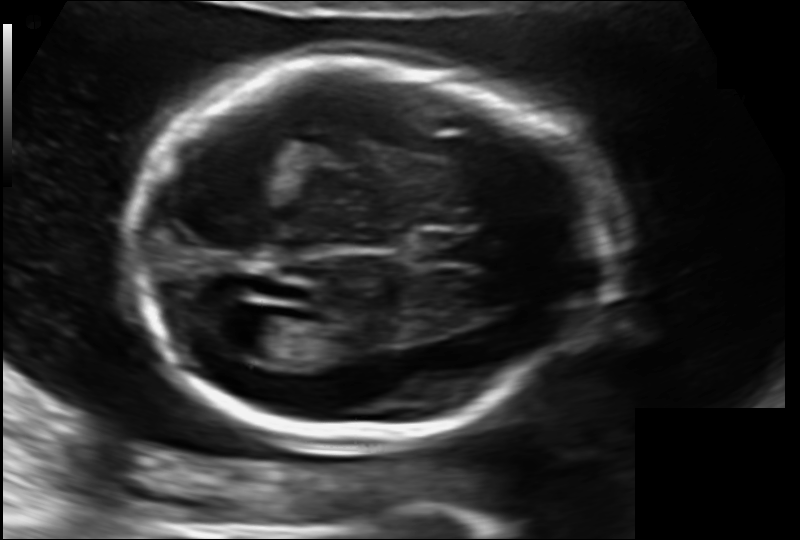
In this fetal head ultrasound, give bounding boxes for the head outline, cavum septum pellucidum (CSP), and lateral ventricle (LV), where visible. Image width: 103.9 mm.

Head: [131,60,602,440]
CSP: [416,233,485,264]
Lateral ventricle: [230,310,310,366]